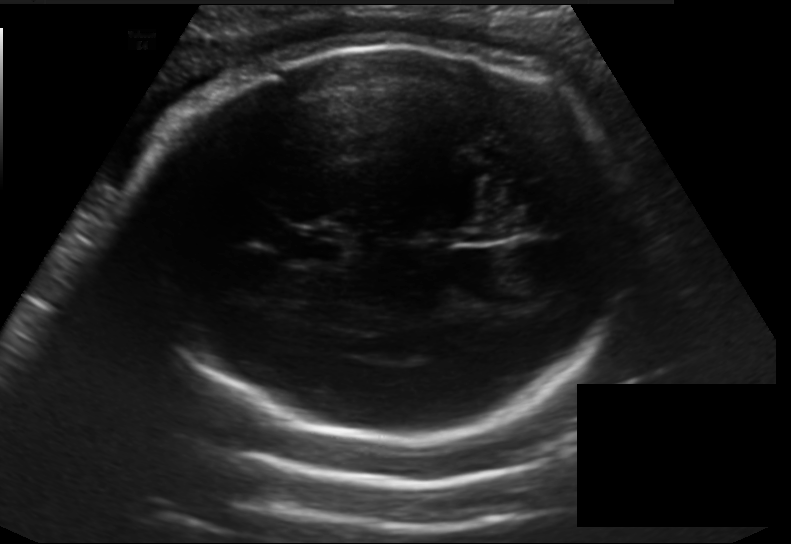
Fetal head ultrasound. Image width: 156.8 mm. Locate the fetal head.

Head: [135,41,629,444]